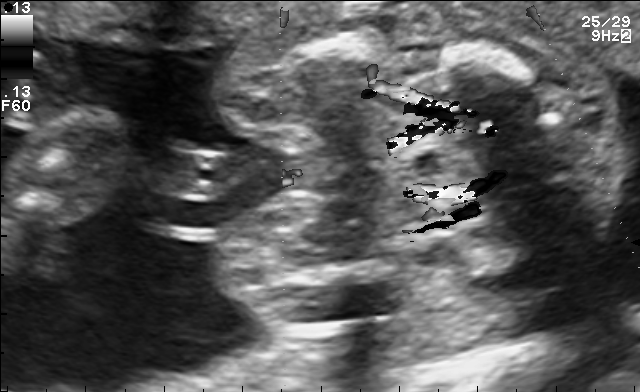
This is a 2D ultrasound frame. Does it show fetal abdomen, fetal brain, fetal femur, fetal thorax, maternal cervix, or other? If it's fetal brain and one of the three standard brain planes (trans-thalamic, trans-cerebellum, trans-ventricular), name which.

Other